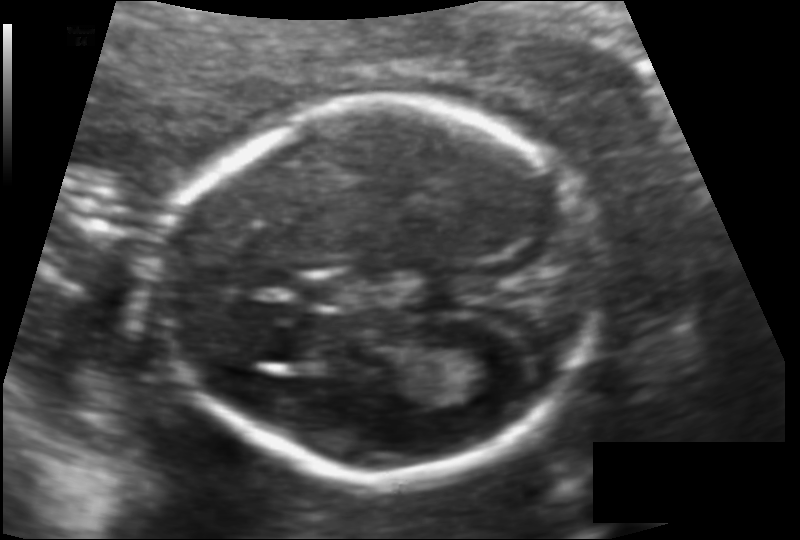
In this fetal head ultrasound, give the bounding box of the fetal head. Image width: 90.5 mm.

[160,105,600,478]